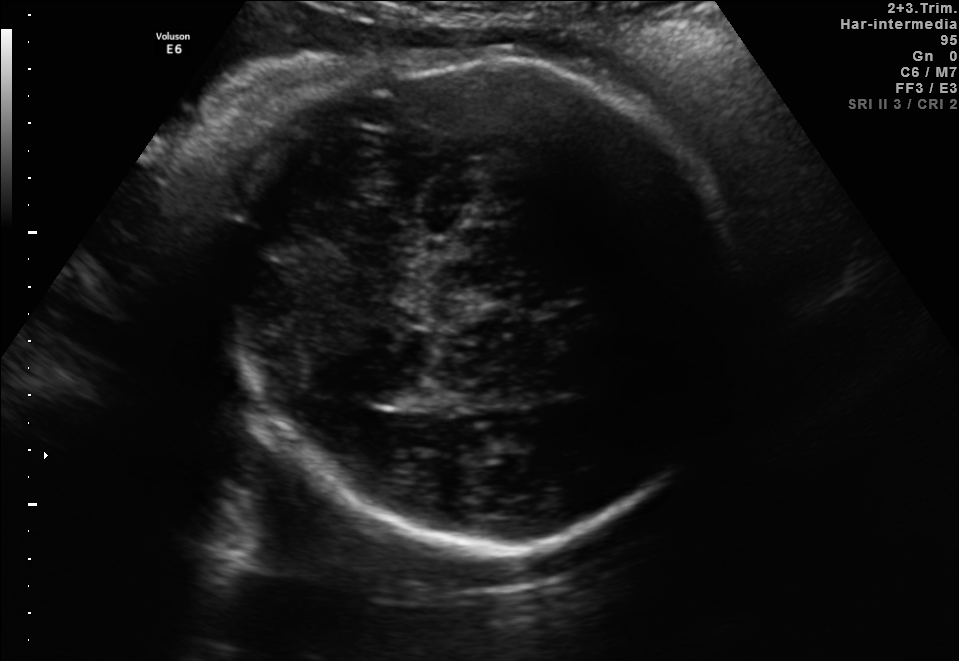
In this fetal brain, trans-thalamic plane, give bounding boxes for the head outline, cavum septum pellucidum (CSP), and lateral ventricle (LV), where visible.

Head: [218,56,735,549]